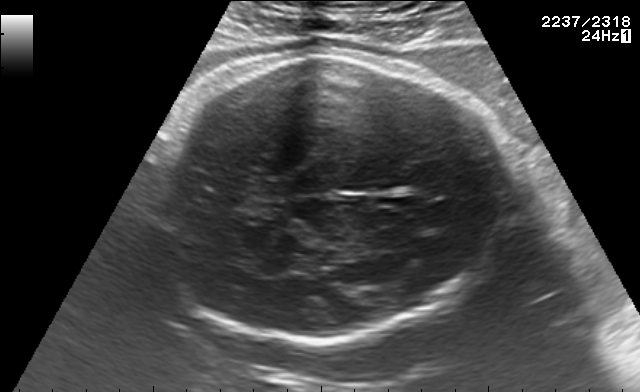
Fetal brain, trans-thalamic plane. Locate the fetal head.

Head: [147,54,509,342]